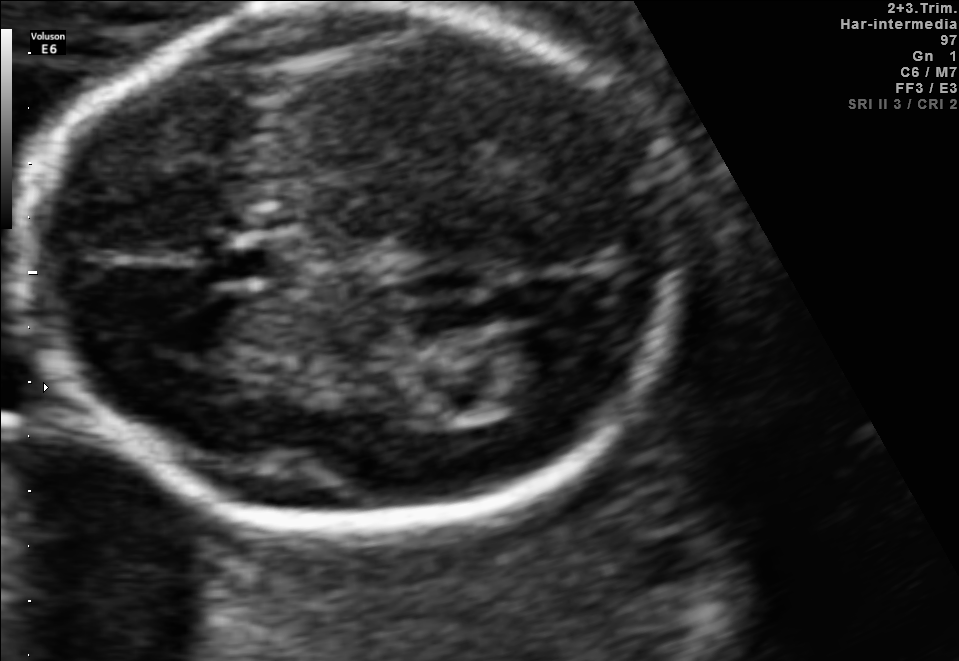
Fetal brain, trans-thalamic plane. Where is the lateral ventricle?

Lateral ventricle bounding box: [475,326,581,410]